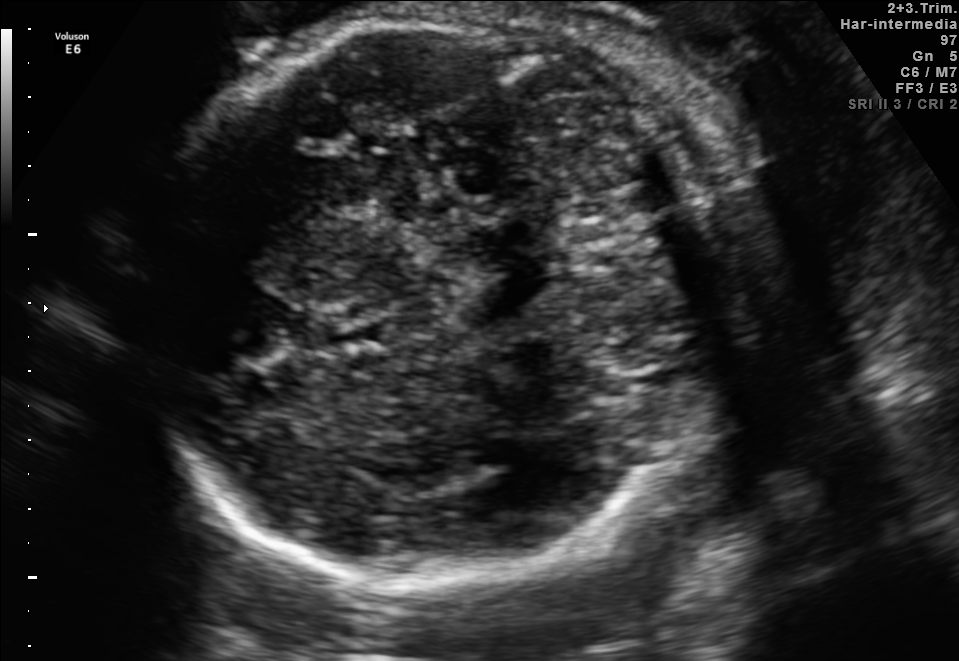
Fetal brain, trans-cerebellum plane. Locate the fetal head.

Head: [136,3,763,584]